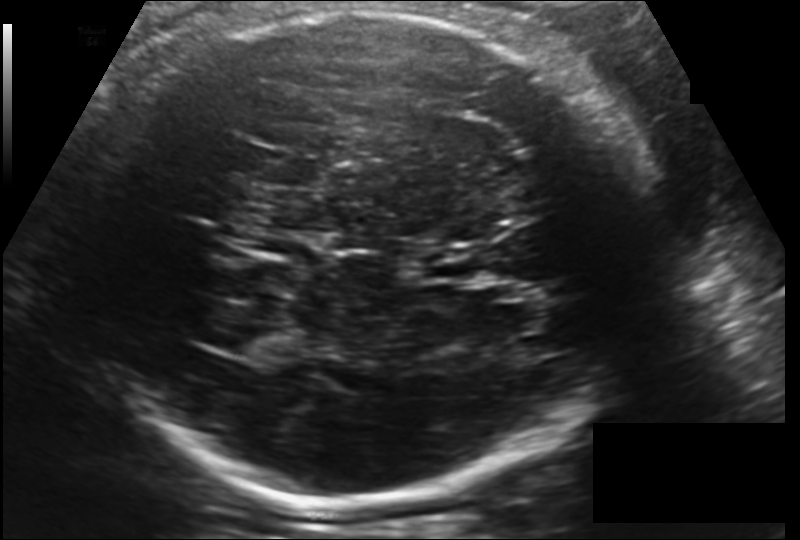
In this fetal head ultrasound, give bounding boxes for the head outline, cavum septum pellucidum (CSP), and lateral ventricle (LV), where visible. Image width: 145.0 mm.

Head: [86,8,642,506]
Lateral ventricle: [212,316,279,364]